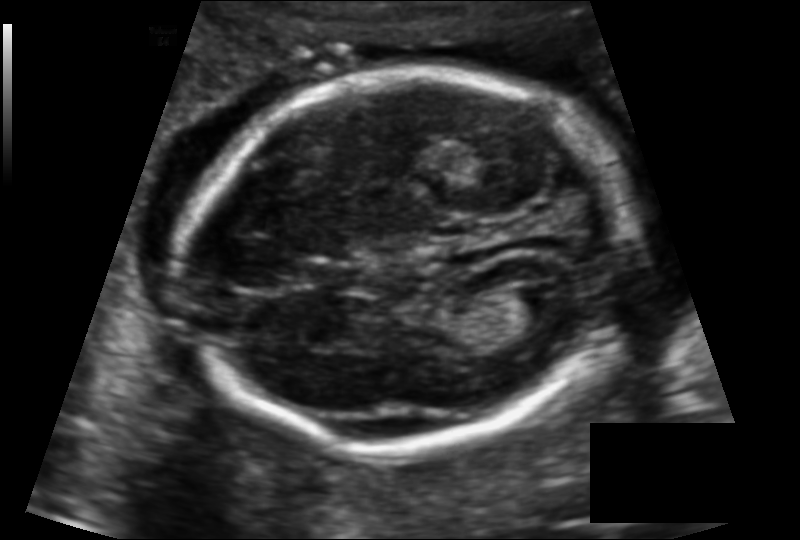
Estimate the fetal head circumference from this 2D ultrasound.

Head circumference: 167.2 mm (image width 99.3 mm).